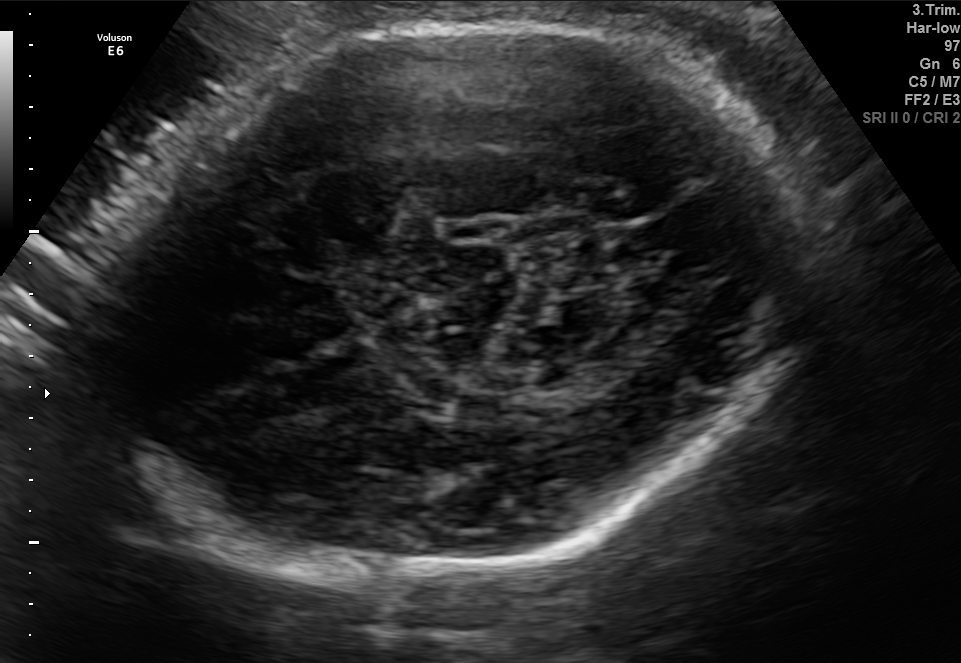
Fetal brain, trans-thalamic plane. Where is the fetal head?

Head bounding box: [87,13,818,588]